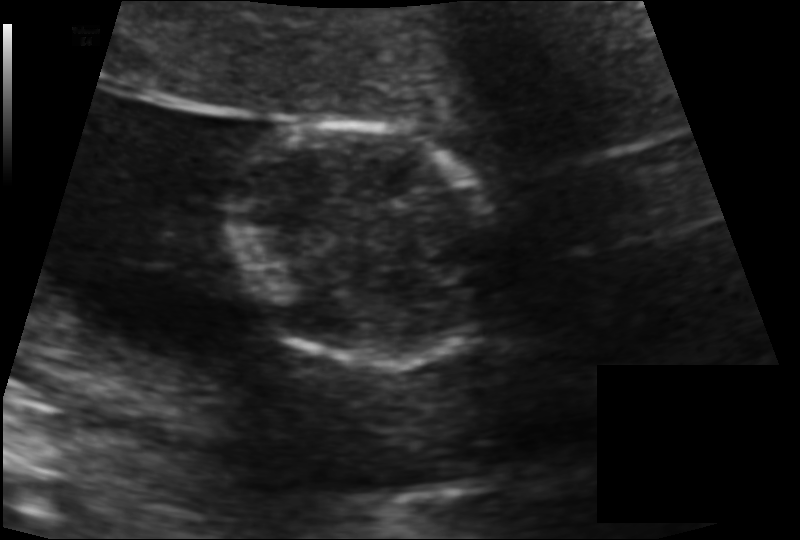
Fetal head ultrasound. Image width: 91.8 mm. Locate the fetal head and, if visible, the cavum septum pellucidum (CSP) and lateral ventricle (LV). Give bounding boxes as [x1,y1,x2,y2].

Head: [223,122,494,368]